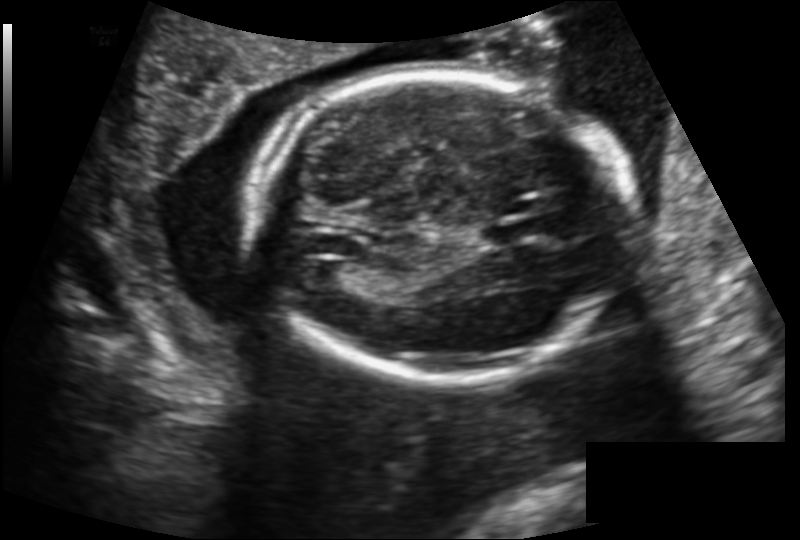
Estimate the fetal head circumference from this 2D ultrasound.

Head circumference: 178.8 mm (image width 127.5 mm).